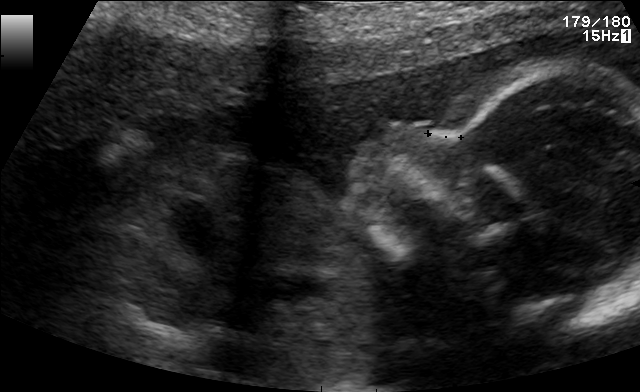
This is a 2D ultrasound frame. Does it show fetal abdomen, fetal brain, fetal femur, fetal thorax, maternal cervix, or other? If it's fetal brain and one of the three standard brain planes (trans-thalamic, trans-cerebellum, trans-ventricular), name which.

Other